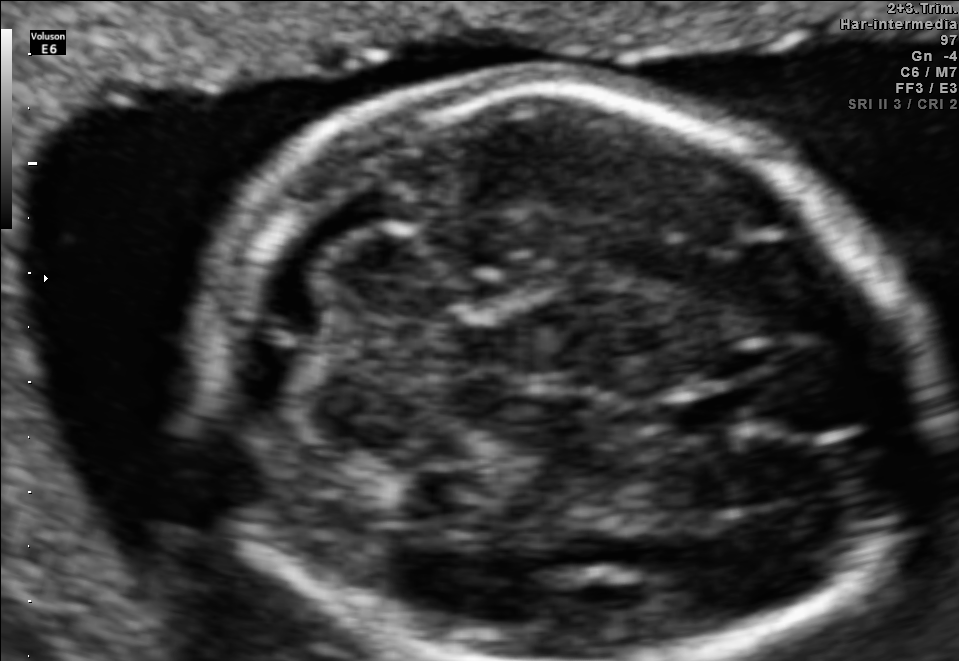
Fetal brain, trans-cerebellum plane. Where is the fetal head?

Head bounding box: [202,85,937,660]